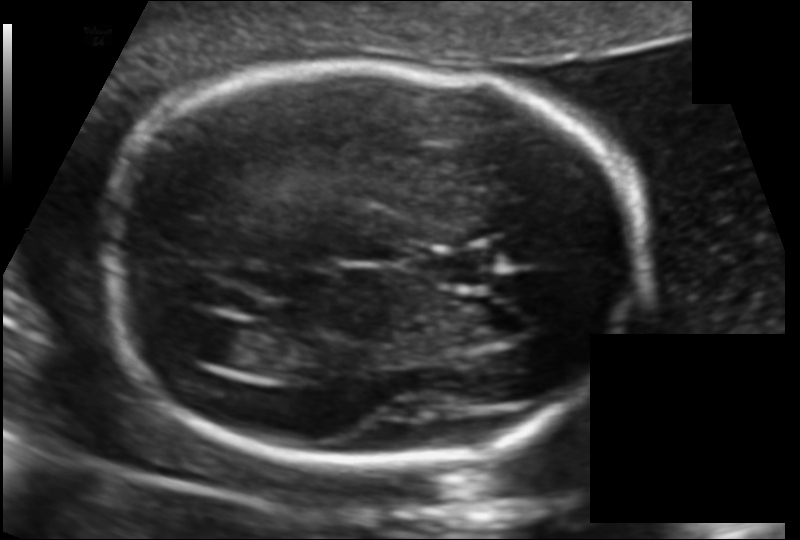
From this fetal ultrasound, estimate the head circumference (image width 93.9 mm).

Head circumference: 180.9 mm.